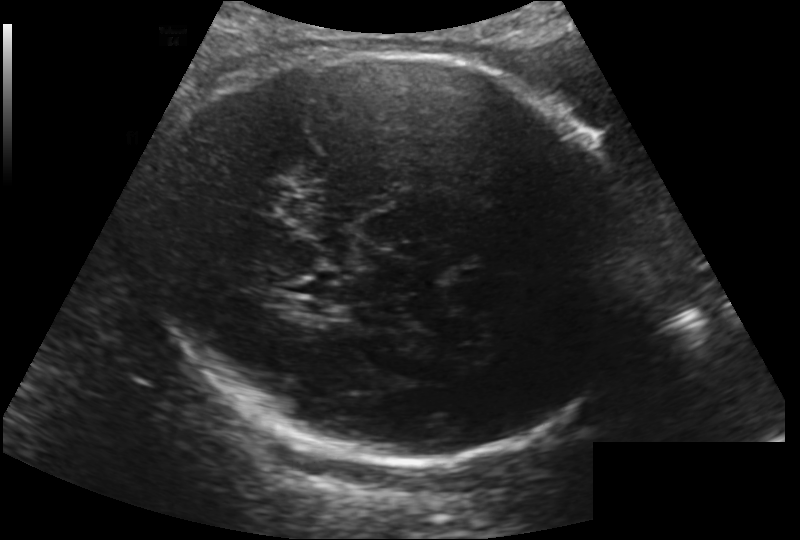
Fetal head ultrasound. Image width: 160.1 mm. Locate the fetal head.

Head: [152,51,638,464]